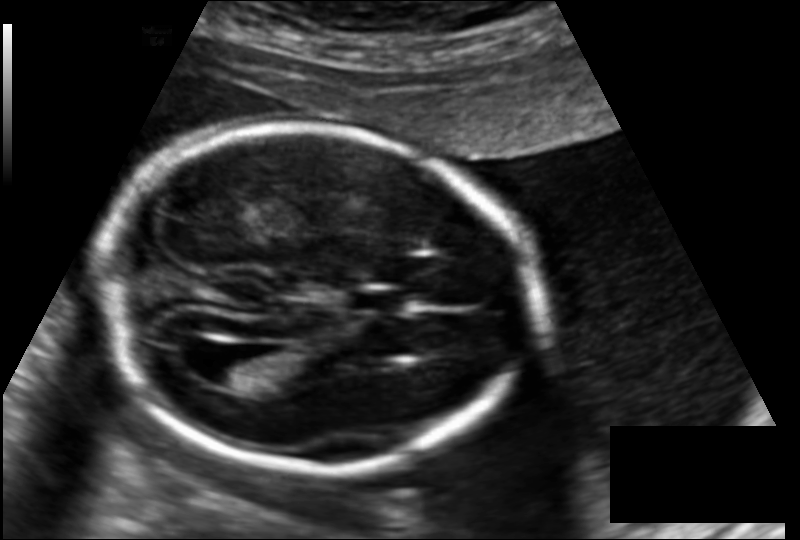
Fetal head ultrasound. Image width: 115.9 mm. Where is the cavum septum pellucidum?

CSP bounding box: [346,286,409,314]